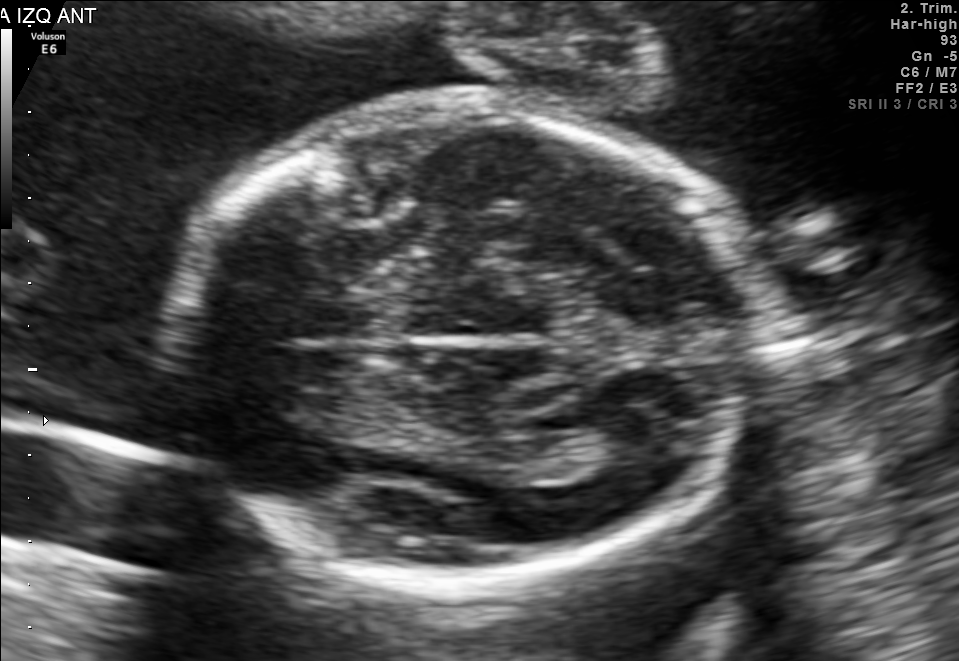
Fetal brain, trans-thalamic plane. Where is the fetal head?

Head bounding box: [177,103,750,584]